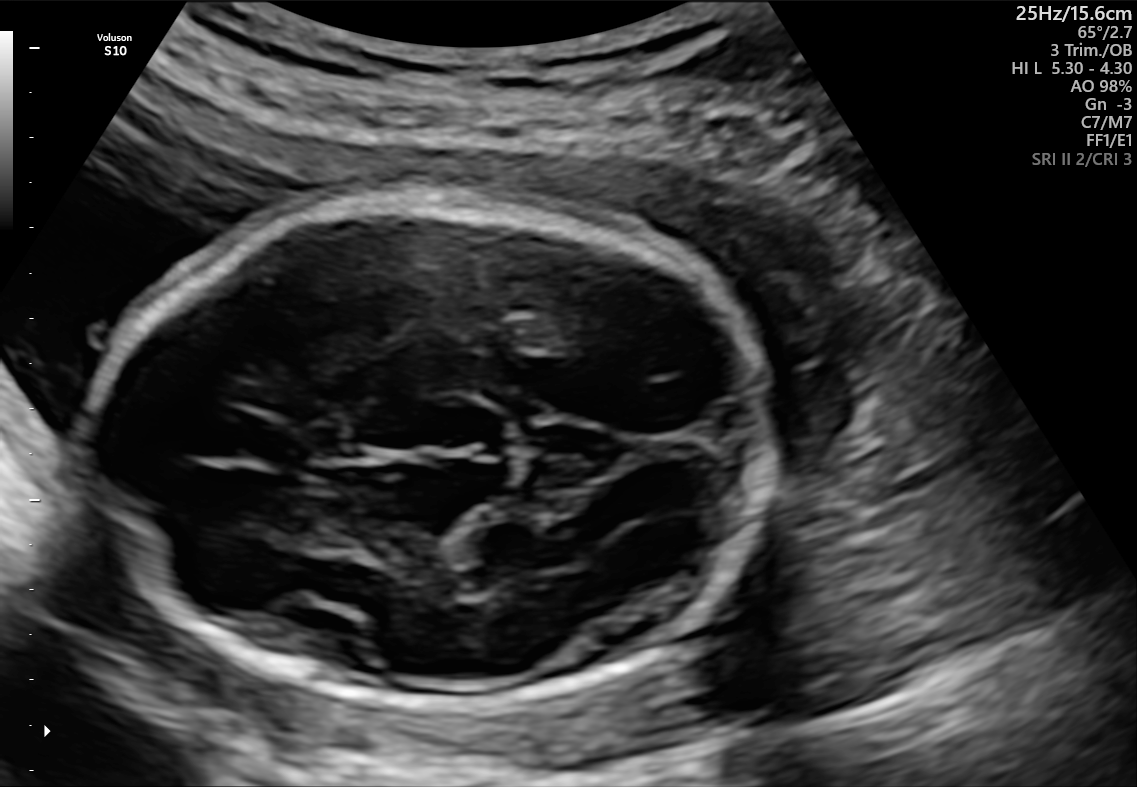
Fetal brain, trans-thalamic plane. Locate the fetal head.

Head: [88,193,772,704]